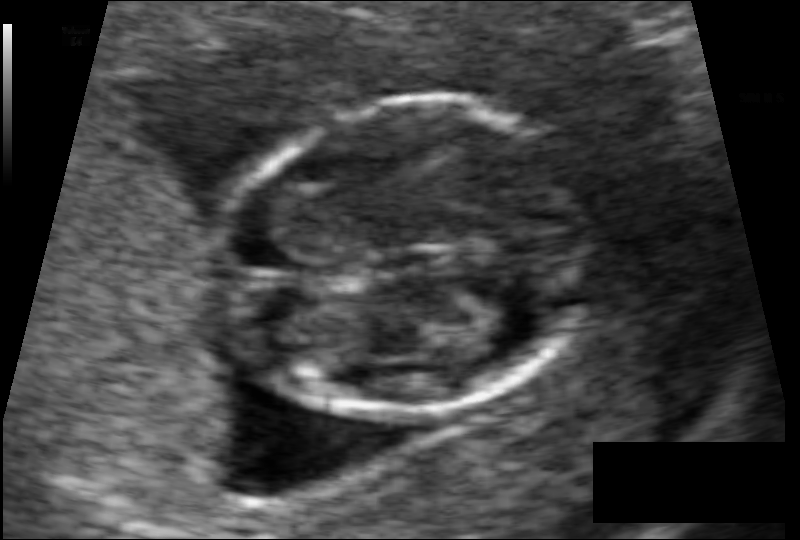
Fetal head ultrasound. Image width: 48.9 mm. Give [x1,y1,x2,y2] bounding boxes for each visible structure among: fetal head, CSP, LV.

Head: [213,104,596,418]